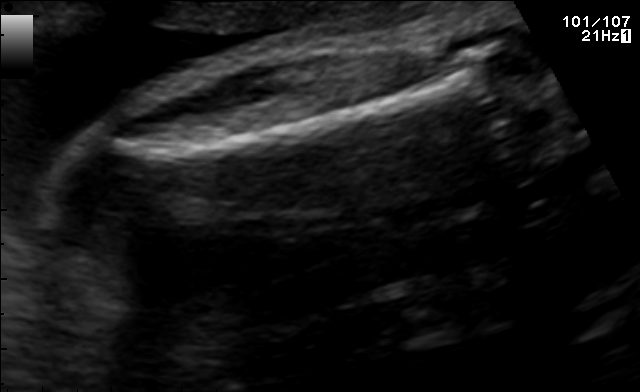
Classify this ultrasound image as one of these — fetal abdomen, fetal brain, fetal femur, fetal thorax, maternal cervix, or other. If it's fetal brain and one of the three standard brain planes (trans-thalamic, trans-cerebellum, trans-ventricular), name which.

Fetal femur